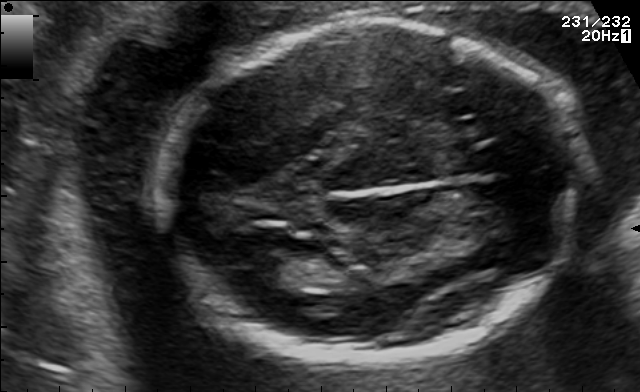
Fetal brain, trans-thalamic plane. Where is the fetal head?

Head bounding box: [154,20,582,362]